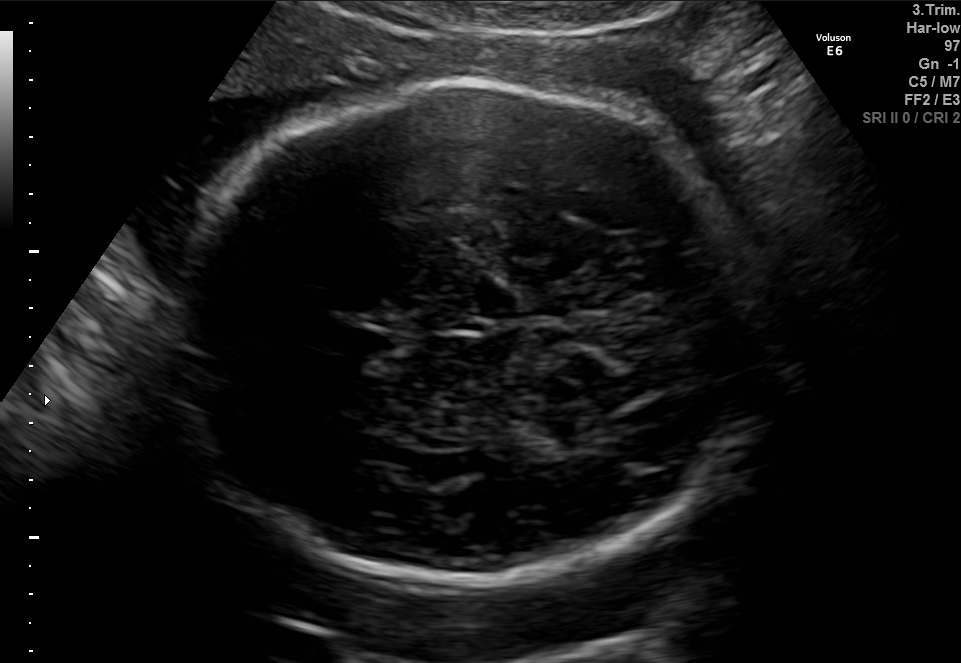
In this fetal brain, trans-thalamic plane, give bounding boxes for the head outline, cavum septum pellucidum (CSP), and lateral ventricle (LV), where visible.

Head: [174,82,775,587]
CSP: [347,328,395,357]